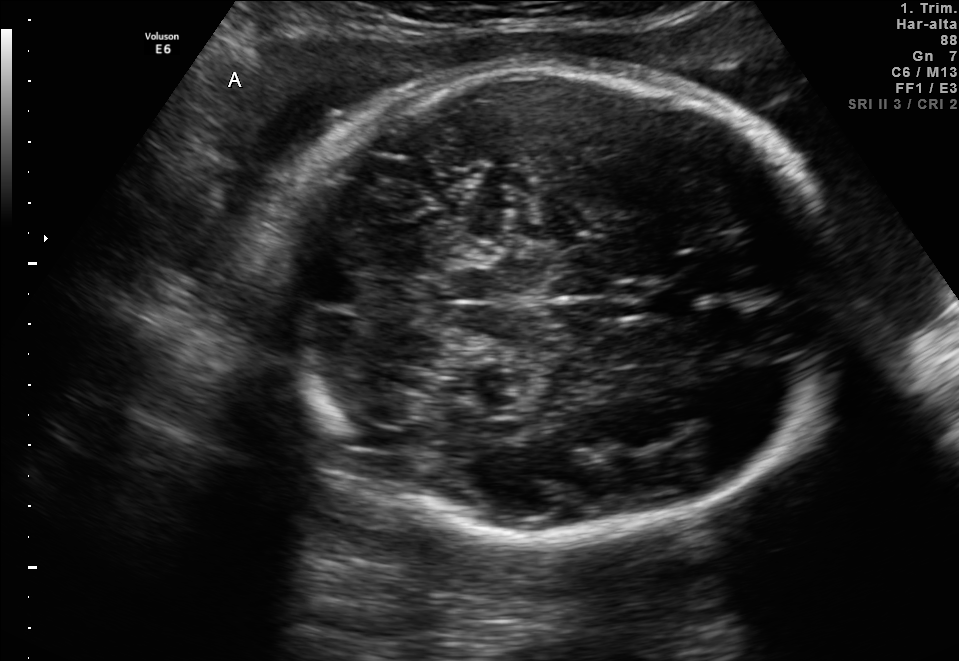
Fetal brain, trans-cerebellum plane. Locate the fetal head.

Head: [260,66,849,537]